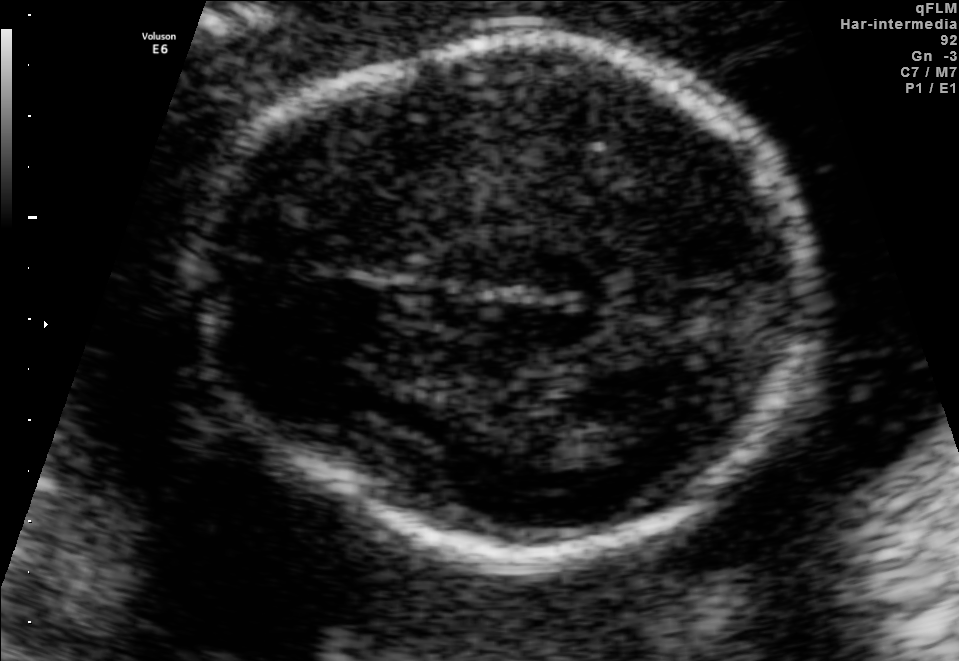
Fetal brain, trans-thalamic plane. Locate the fetal head and, if visible, the cavum septum pellucidum (CSP) and lateral ventricle (LV). Give bounding boxes as [x1,y1,x2,y2].

Head: [201,39,810,554]
Lateral ventricle: [513,406,639,473]